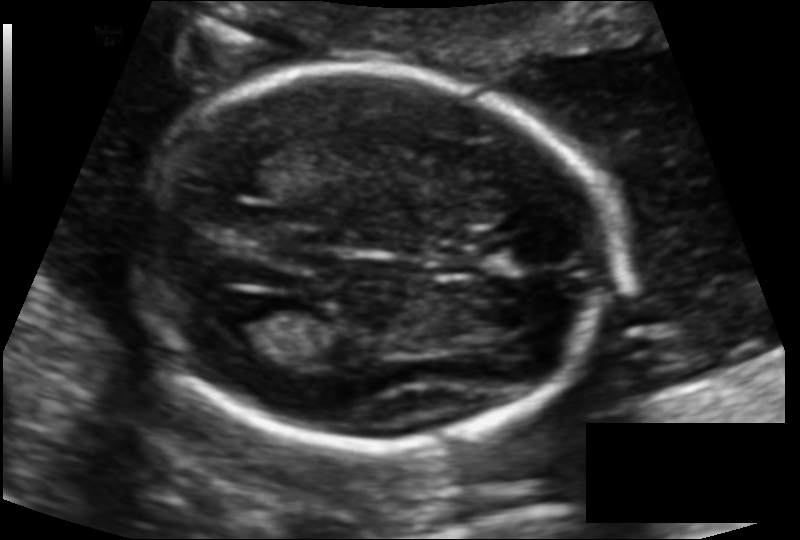
In this fetal head ultrasound, give bounding boxes for the head outline, cavum septum pellucidum (CSP), and lateral ventricle (LV), where visible. Image width: 93.4 mm.

Head: [131,65,612,446]
Lateral ventricle: [216,293,298,354]